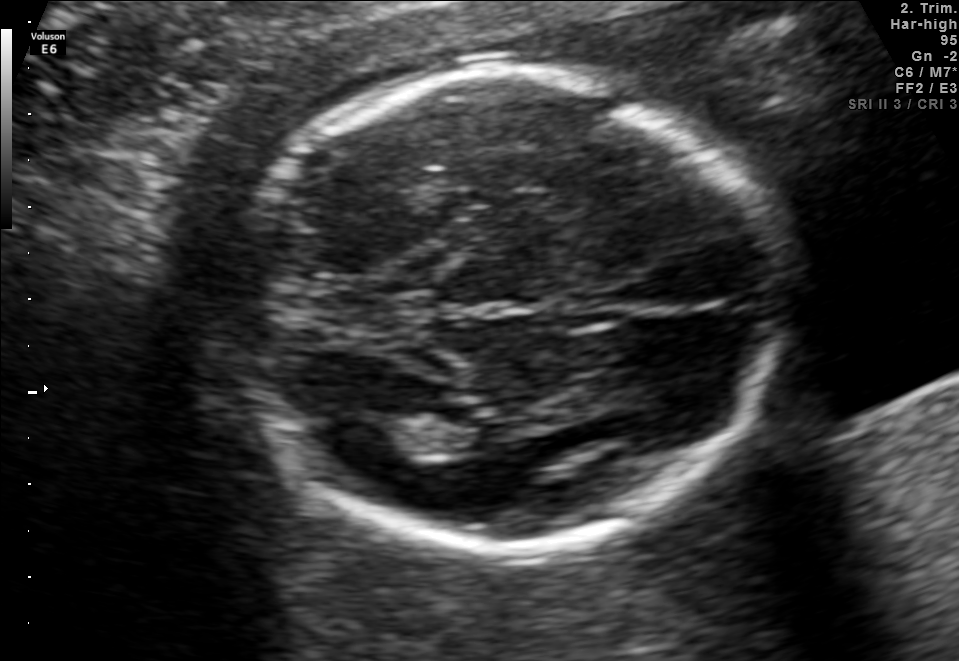
Fetal brain, trans-thalamic plane. Give [x1,y1,x2,y2] bounding boxes for each visible structure among: fetal head, CSP, LV.

Head: [228,70,779,541]
Lateral ventricle: [329,415,428,464]